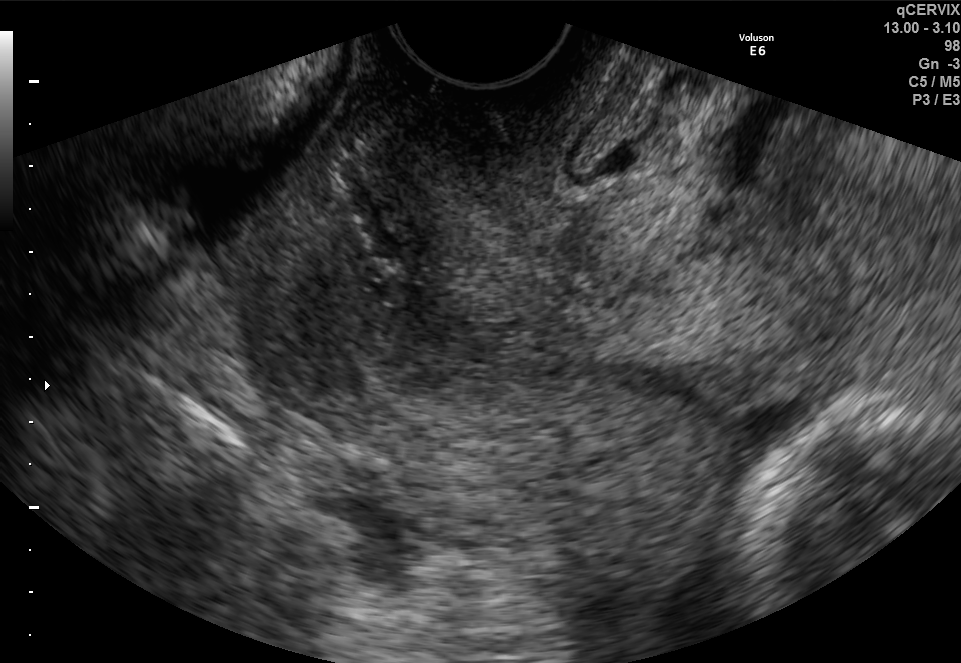
This is a 2D ultrasound frame. Does it show fetal abdomen, fetal brain, fetal femur, fetal thorax, maternal cervix, or other? If it's fetal brain and one of the three standard brain planes (trans-thalamic, trans-cerebellum, trans-ventricular), name which.

Maternal cervix